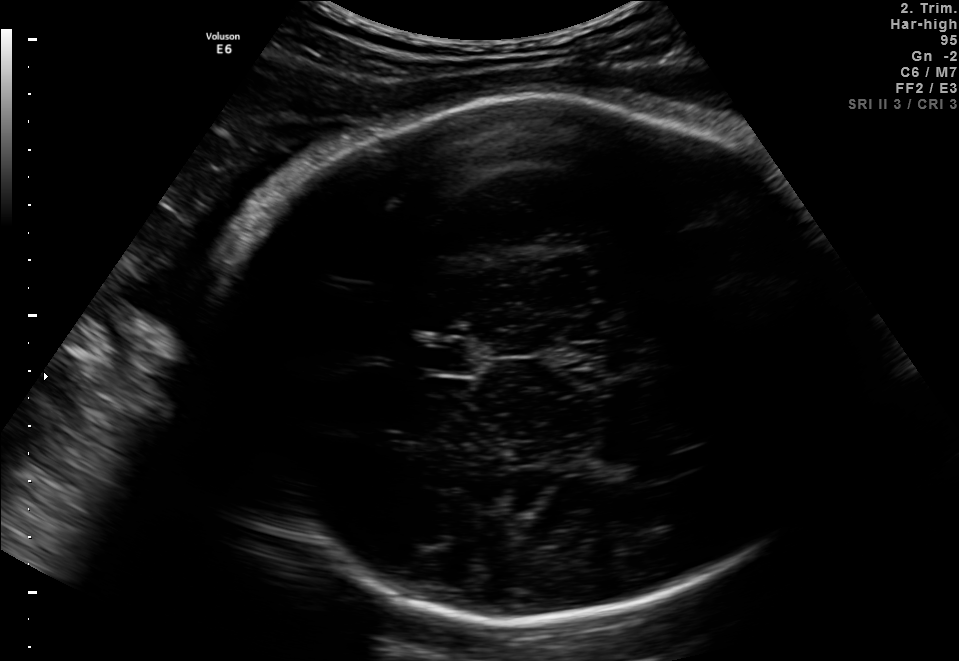
In this fetal brain, trans-thalamic plane, give the bounding box of the fetal head.

[204,92,851,615]